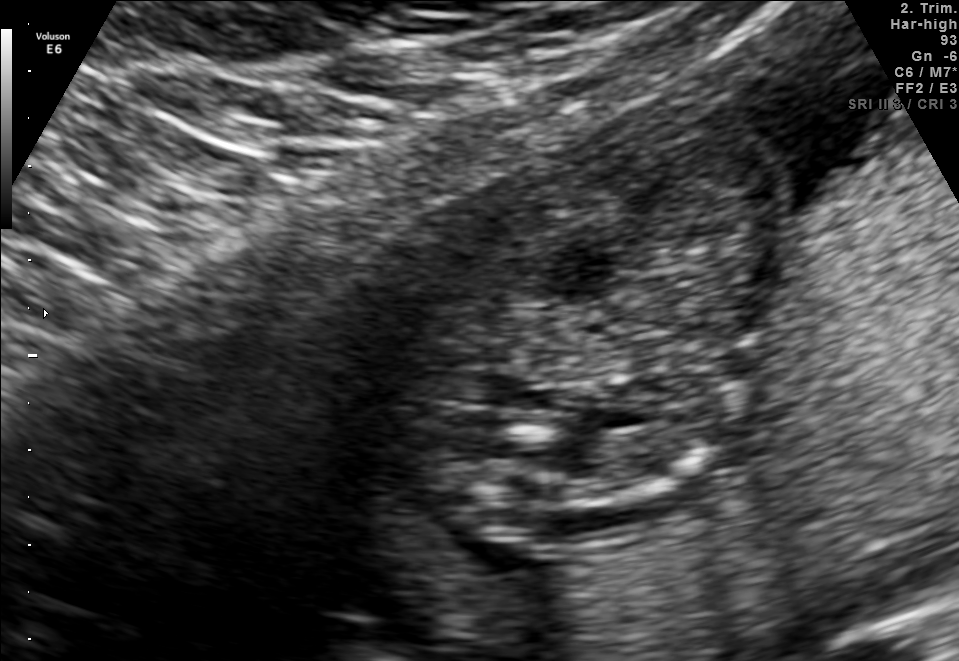
Identify the standard plane in this ultrasound image: fetal abdomen, fetal brain, fetal femur, fetal thorax, maternal cervix, or other. If it's fetal brain and one of the three standard brain planes (trans-thalamic, trans-cerebellum, trans-ventricular), name which.

Other